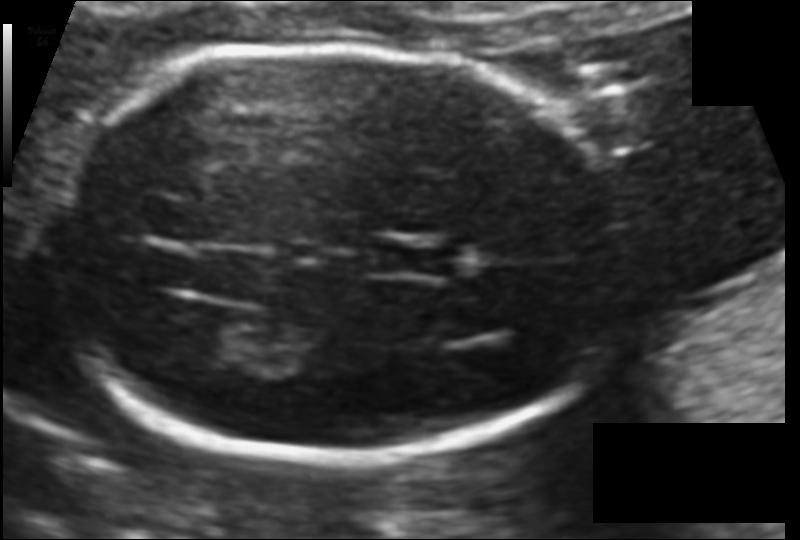
From this fetal ultrasound, estimate the head circumference (image width 78.8 mm).

Head circumference: 160.4 mm.